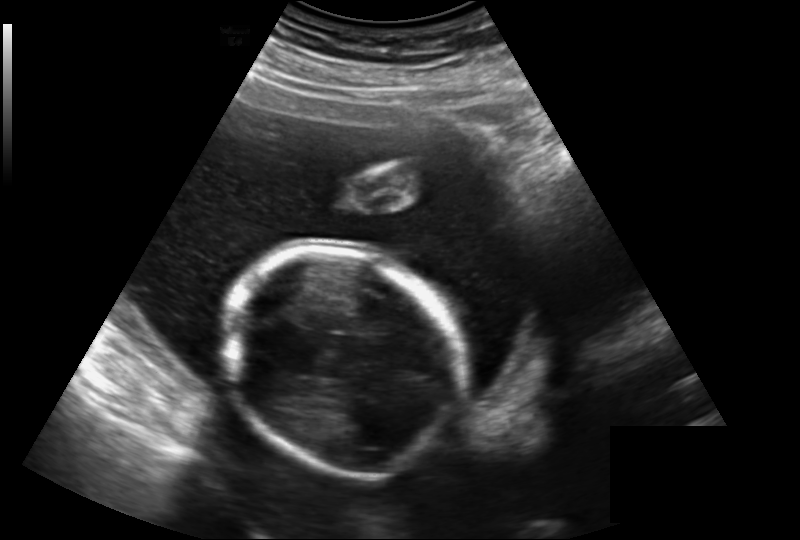
Fetal head ultrasound. Image width: 175.3 mm. Give [x1,y1,x2,y2] bounding boxes for each visible structure among: fetal head, CSP, LV.

Head: [222,251,466,474]